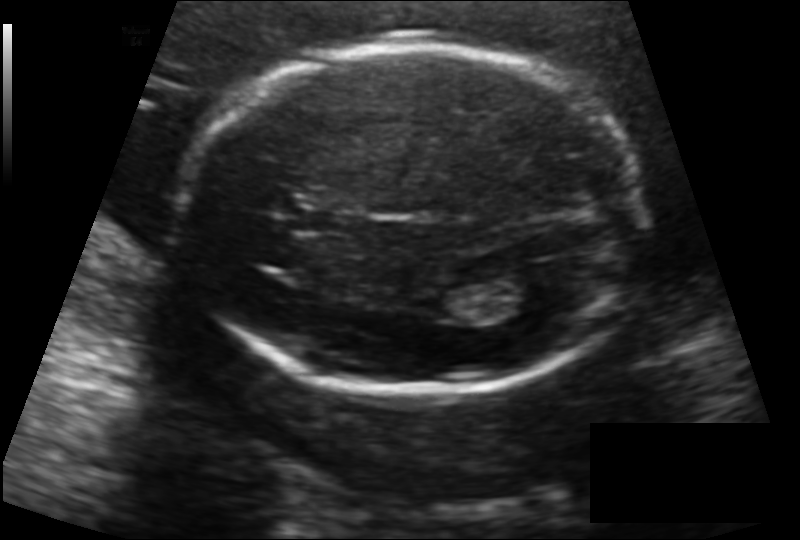
Fetal head ultrasound. Image width: 113.3 mm. Where is the fetal head?

Head bounding box: [180,47,647,394]